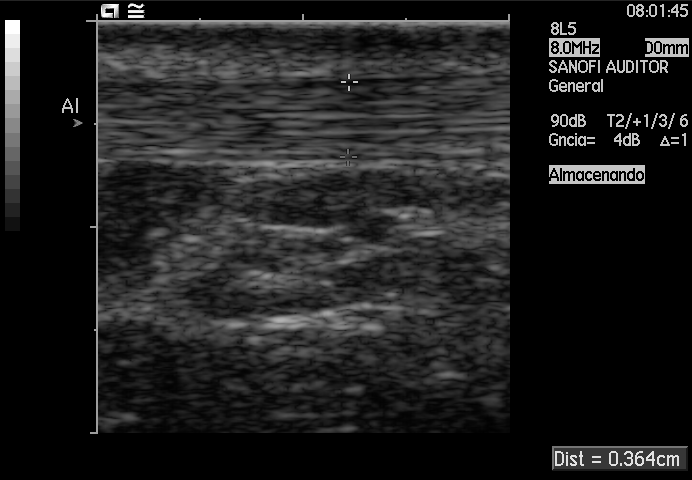
Identify the standard plane in this ultrasound image: fetal abdomen, fetal brain, fetal femur, fetal thorax, maternal cervix, or other. If it's fetal brain and one of the three standard brain planes (trans-thalamic, trans-cerebellum, trans-ventricular), name which.

Other